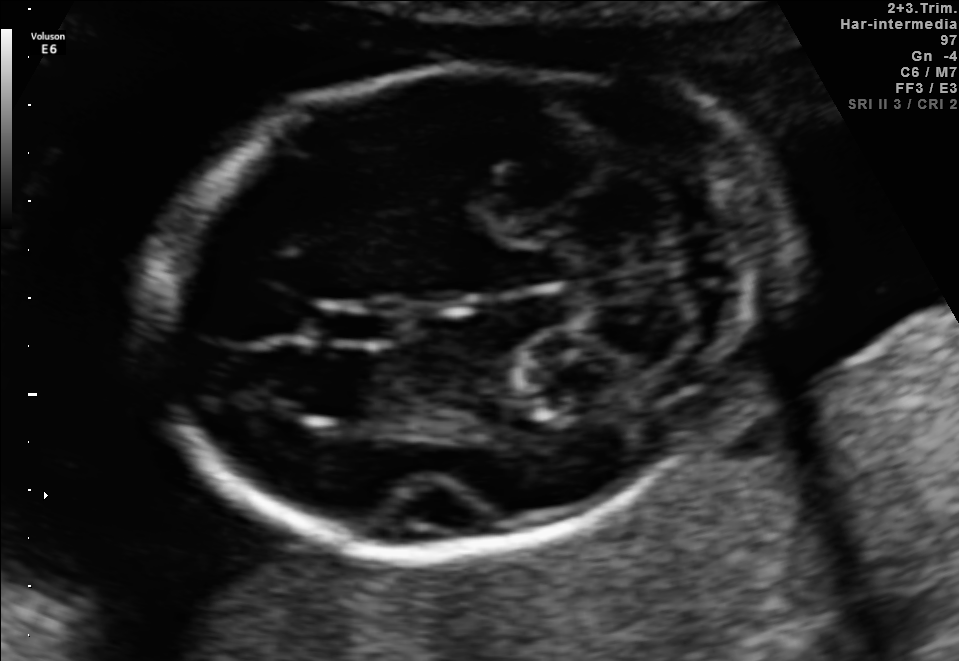
In this fetal brain, trans-cerebellum plane, give the bounding box of the fetal head.

[149,61,798,550]